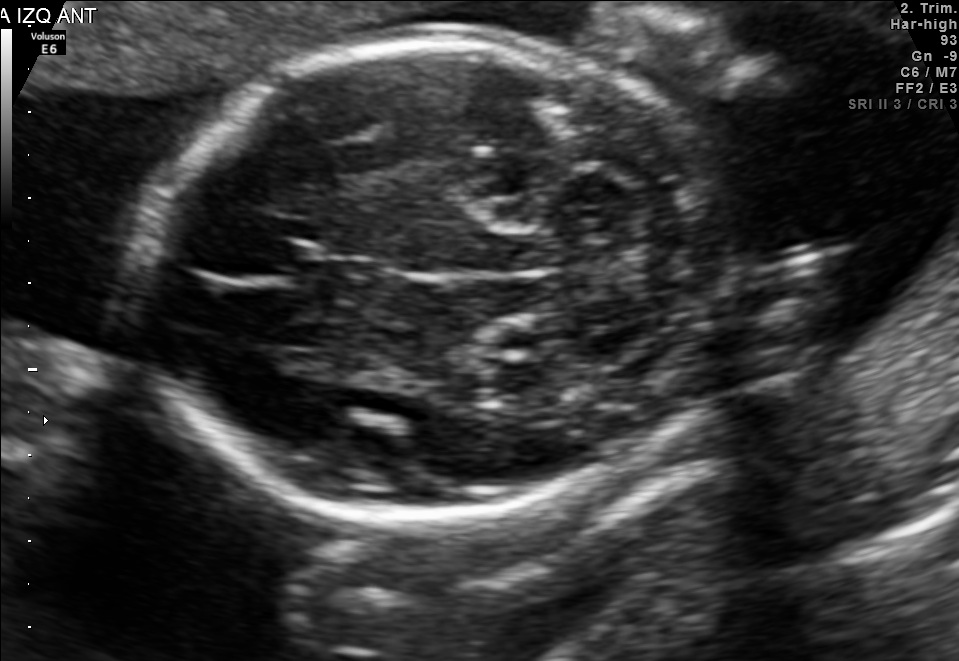
Fetal brain, trans-cerebellum plane. Where is the fetal head?

Head bounding box: [139,33,740,520]